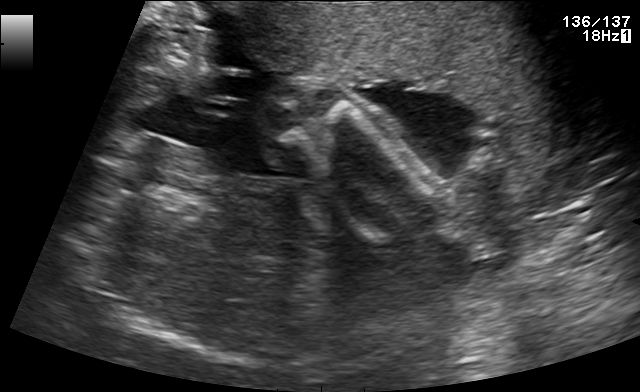
Classify this ultrasound image as one of these — fetal abdomen, fetal brain, fetal femur, fetal thorax, maternal cervix, or other. If it's fetal brain and one of the three standard brain planes (trans-thalamic, trans-cerebellum, trans-ventricular), name which.

Other